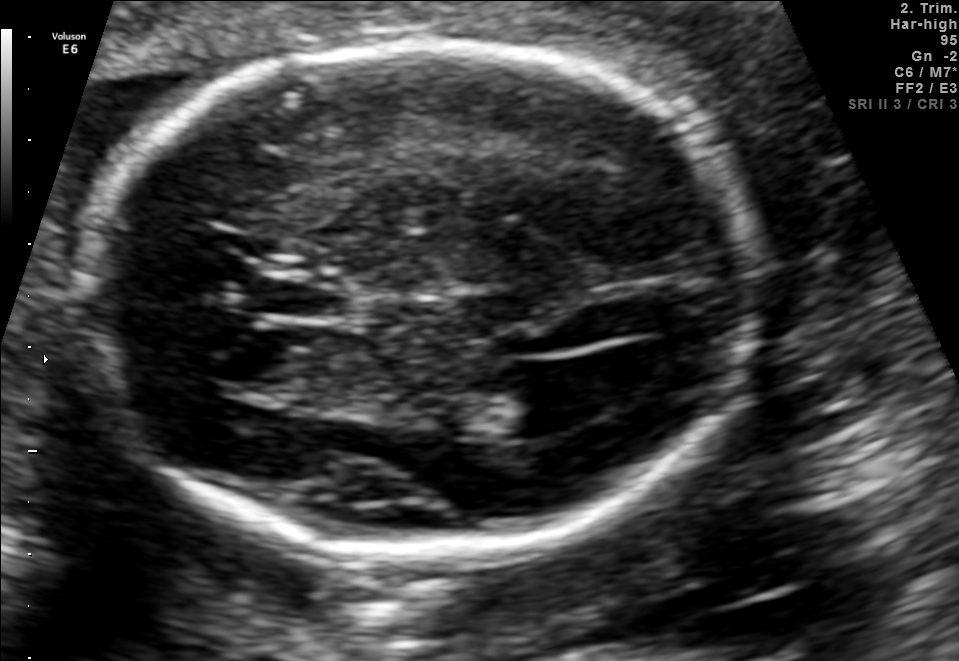
Fetal brain, trans-ventricular plane. Where is the cavum septum pellucidum?

CSP bounding box: [248,265,356,326]